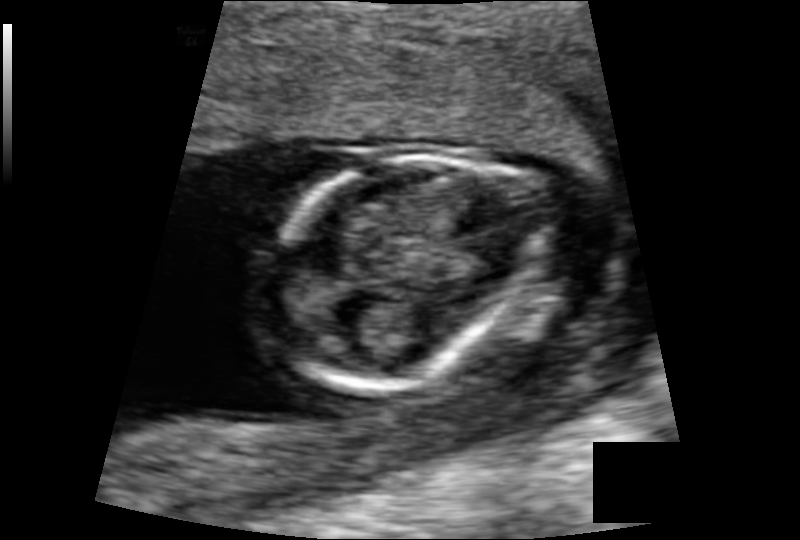
What is the fetal head circumference? Image width is 82.7 mm.

84.2 mm